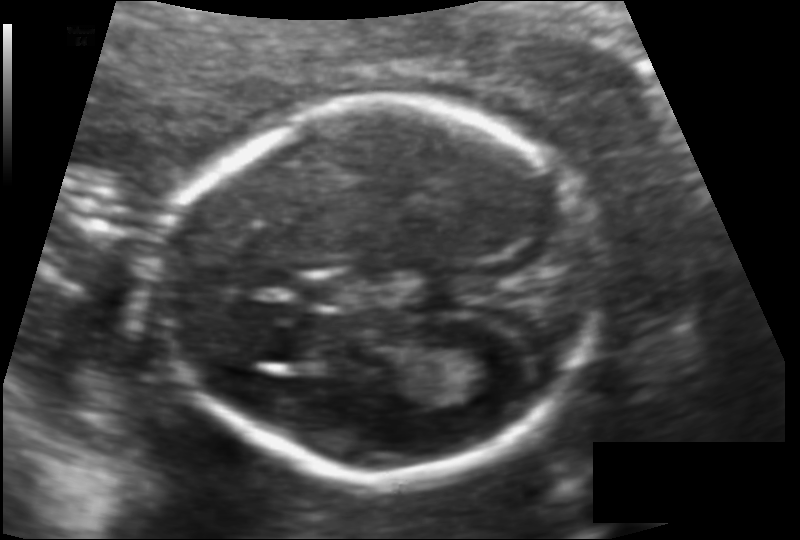
Fetal head ultrasound. Image width: 90.5 mm. Locate the fetal head.

Head: [160,105,600,478]